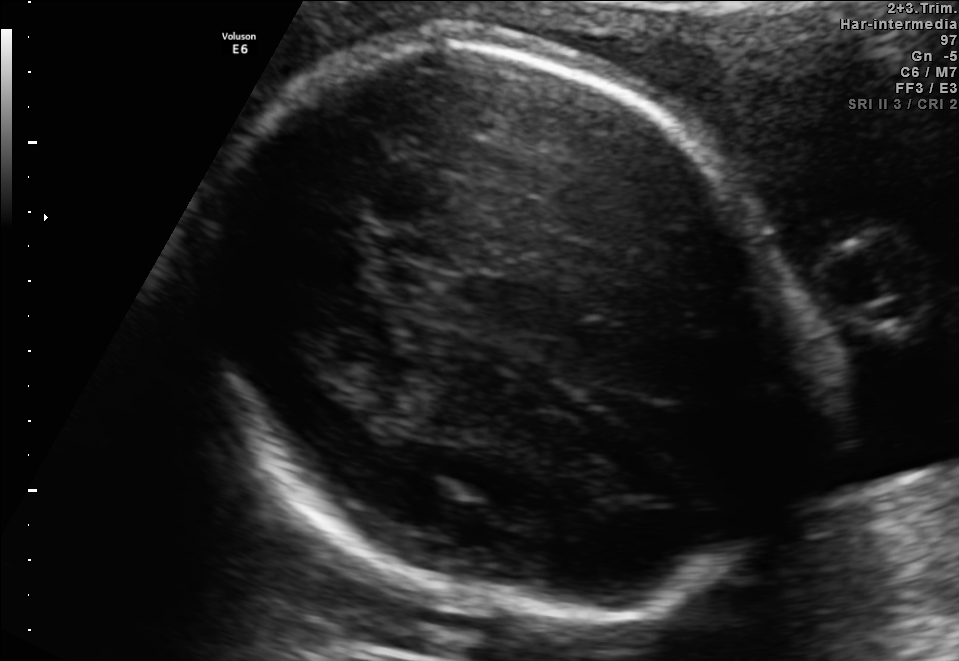
In this fetal brain, trans-thalamic plane, give the bounding box of the fetal head.

[193,43,816,620]